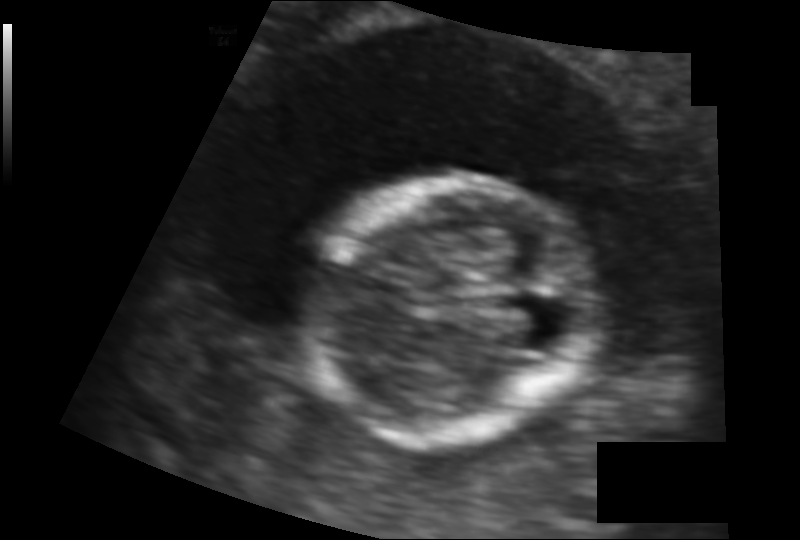
Fetal head ultrasound. Image width: 82.1 mm. Where is the fetal head?

Head bounding box: [301,179,601,448]